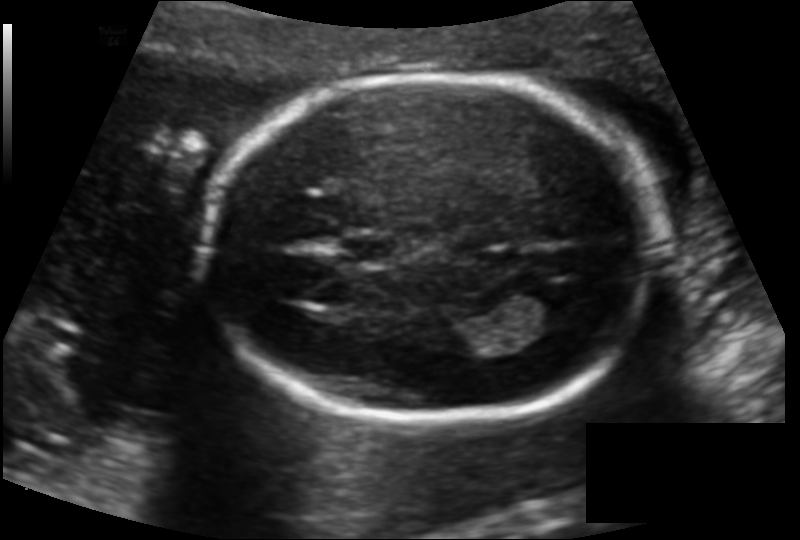
Fetal head ultrasound. Image width: 104.1 mm. Where is the cavum septum pellucidum?

CSP bounding box: [340,233,401,265]